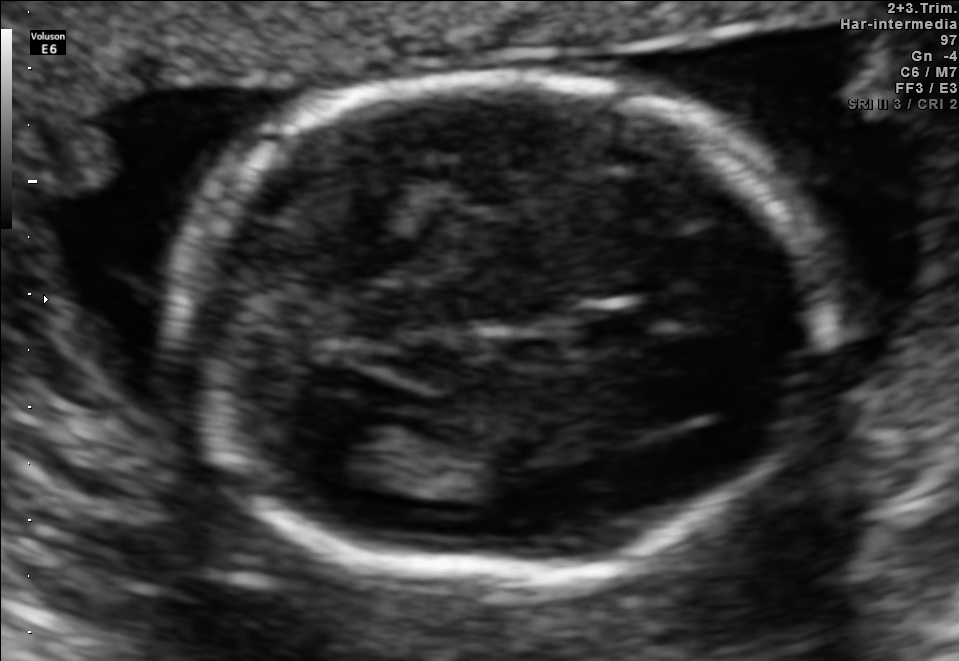
Fetal brain, trans-thalamic plane. Locate the lateral ventricle.

Lateral ventricle: [316,405,436,494]